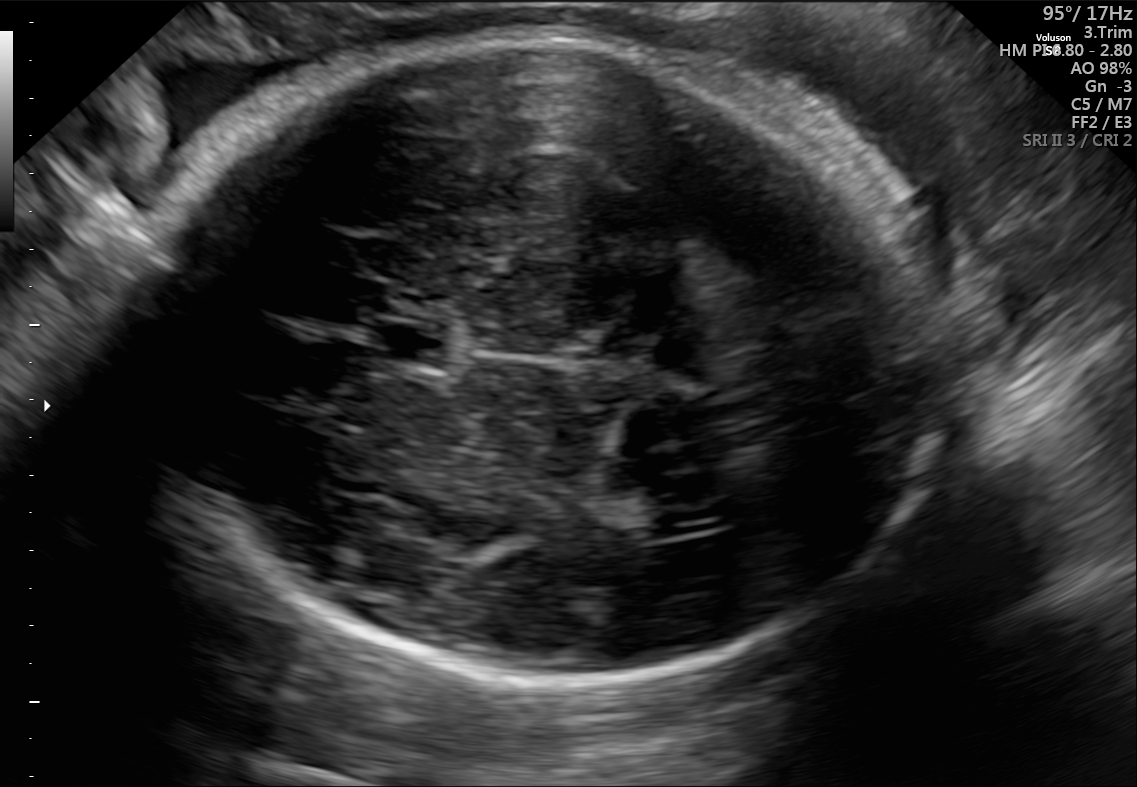
Fetal brain, trans-ventricular plane. Where is the fetal head?

Head bounding box: [146,26,965,687]